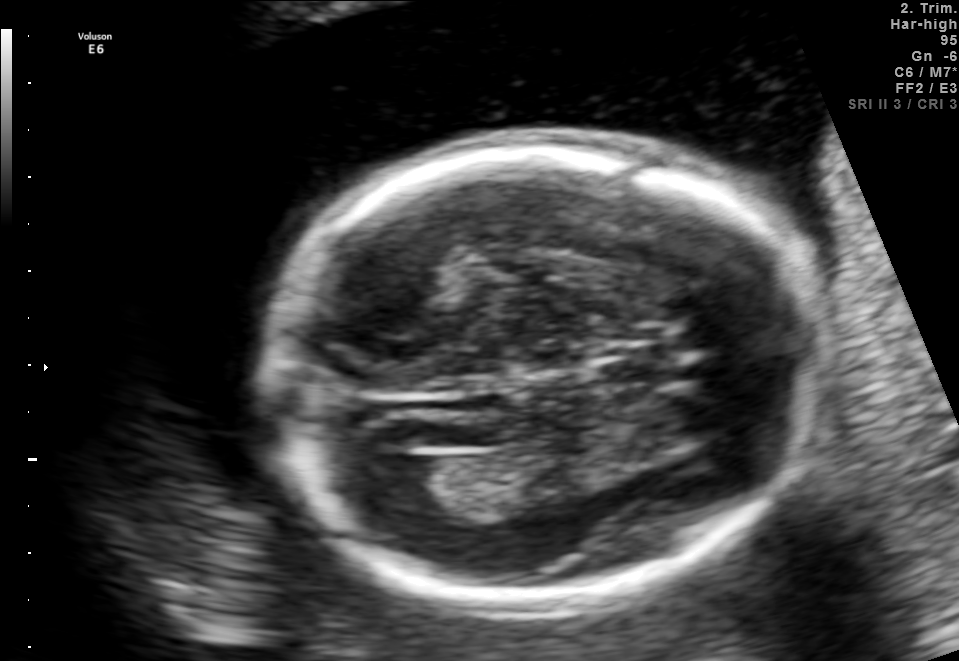
Fetal brain, trans-ventricular plane. Locate the fetal head and, if visible, the cavum septum pellucidum (CSP) and lateral ventricle (LV). Give bounding boxes as [x1,y1,x2,y2].

Head: [248,128,841,617]
Lateral ventricle: [376,456,452,512]